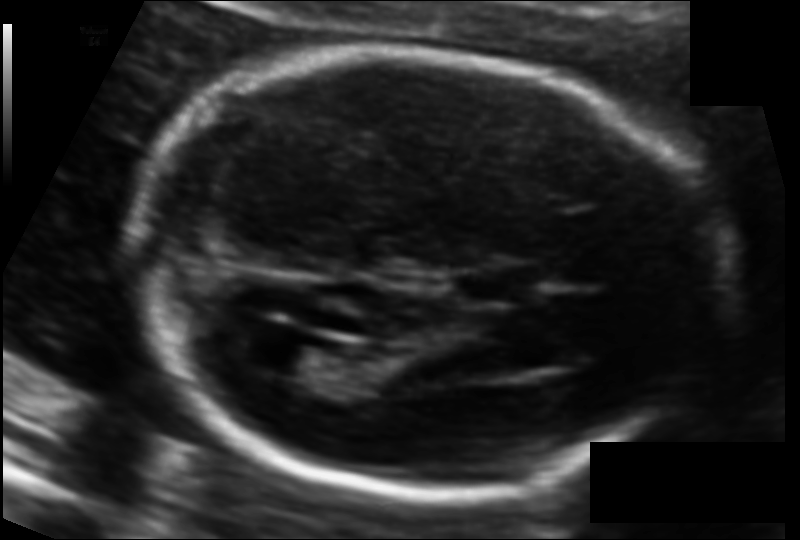
Fetal head ultrasound. Image width: 82.9 mm. Where is the cavum septum pellucidum?

CSP bounding box: [468,267,539,304]